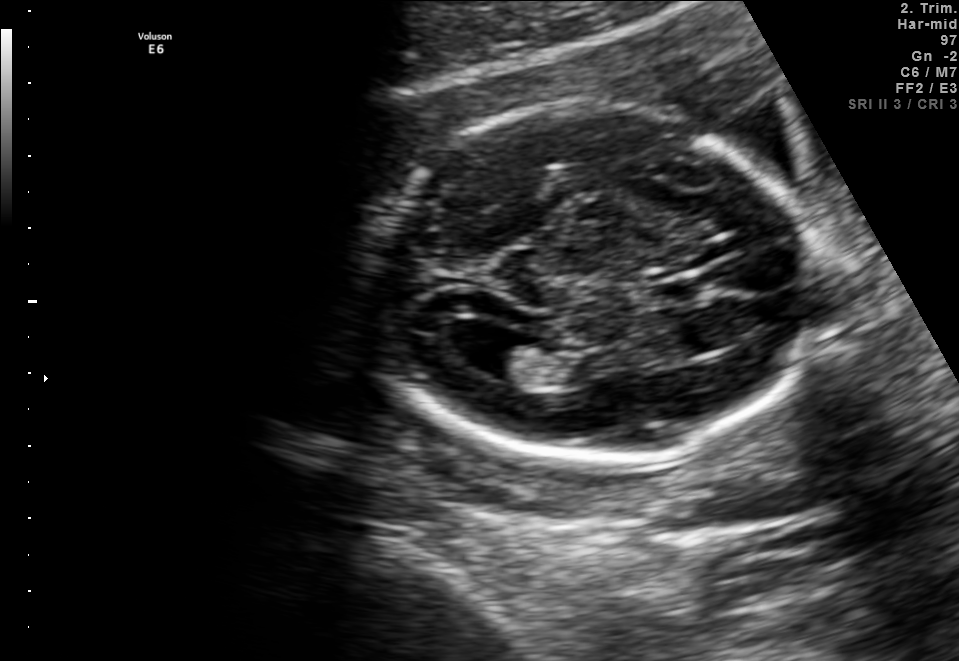
Fetal brain, trans-ventricular plane. Where is the lateral ventricle?

Lateral ventricle bounding box: [453,315,535,385]